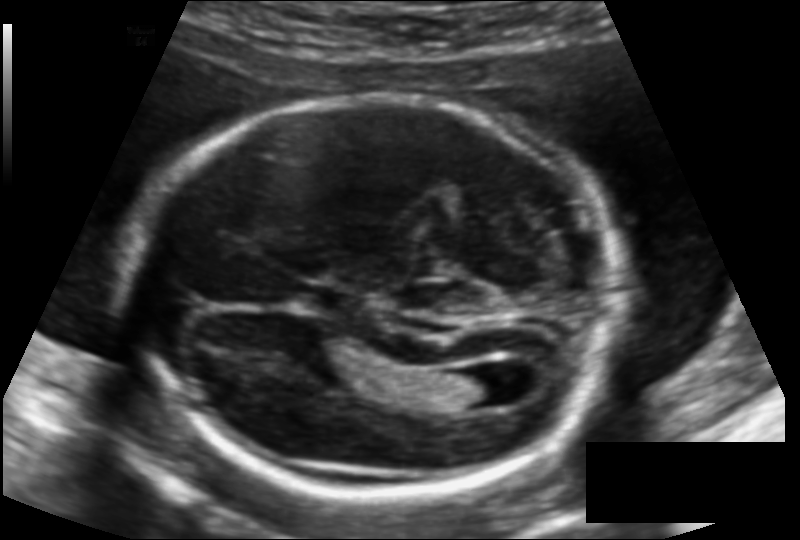
What is the fetal head circumference? Image width is 99.7 mm.

184.3 mm